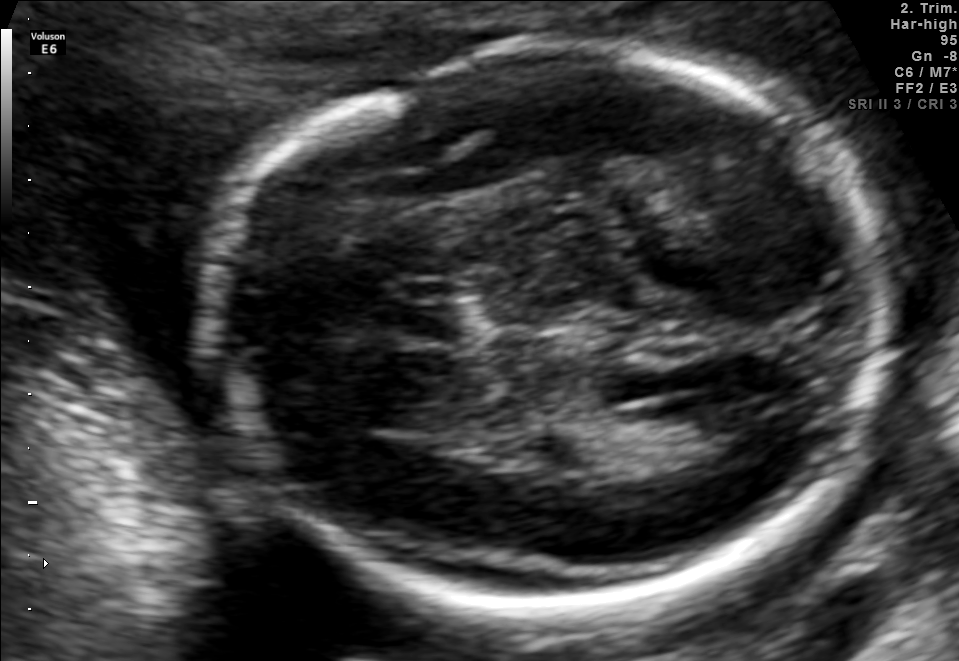
Fetal brain, trans-ventricular plane. Locate the cavum septum pellucidum.

CSP: [376,289,486,346]